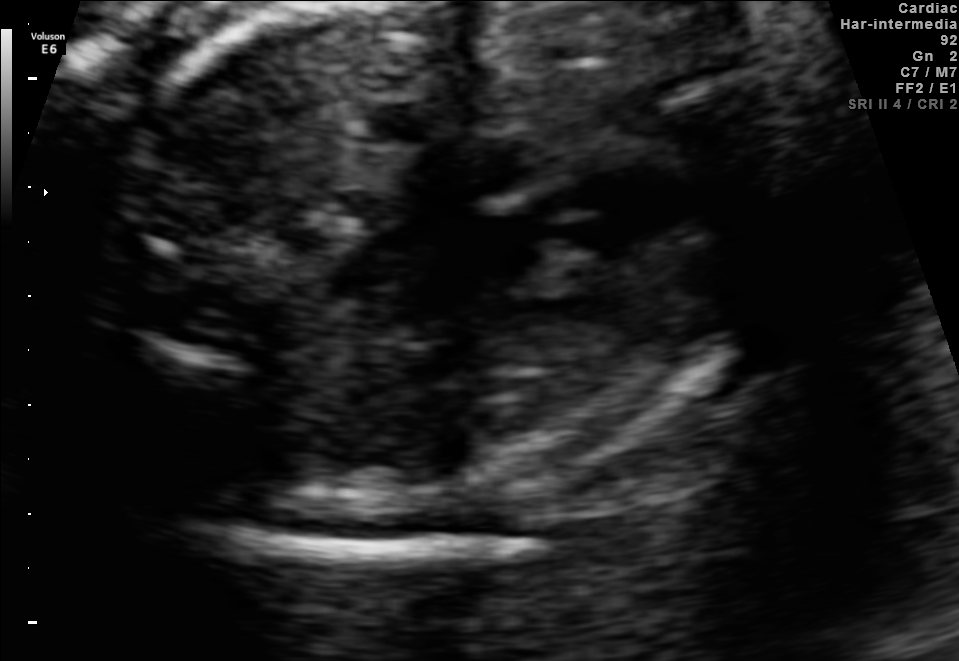
Which standard ultrasound plane is shown: fetal abdomen, fetal brain, fetal femur, fetal thorax, maternal cervix, or other? If it's fetal brain and one of the three standard brain planes (trans-thalamic, trans-cerebellum, trans-ventricular), name which.

Other